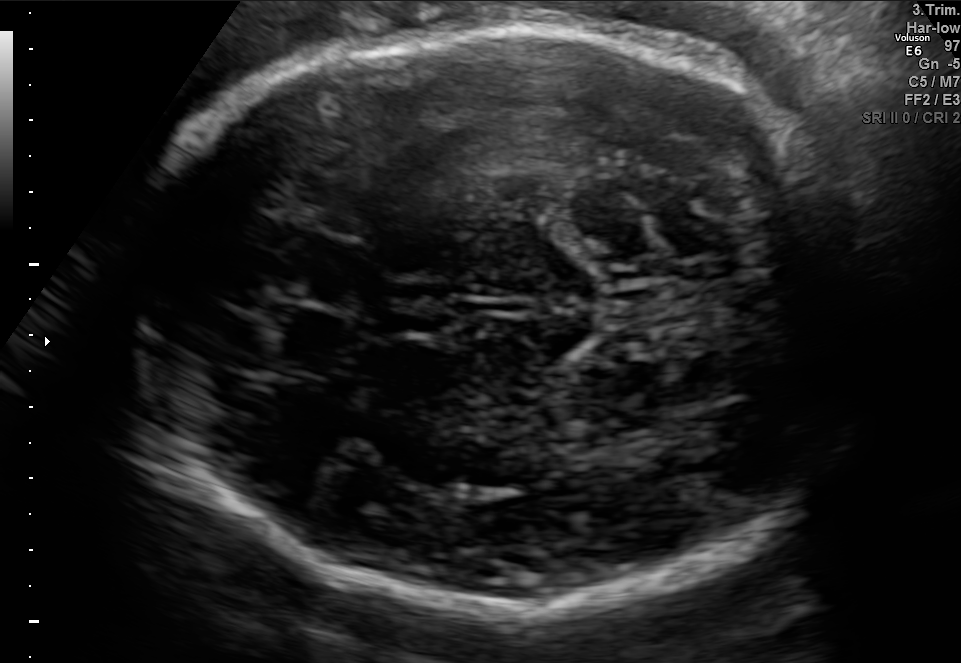
Identify the standard plane in this ultrasound image: fetal abdomen, fetal brain, fetal femur, fetal thorax, maternal cervix, or other. If it's fetal brain and one of the three standard brain planes (trans-thalamic, trans-cerebellum, trans-ventricular), name which.

Fetal brain (trans-thalamic plane)